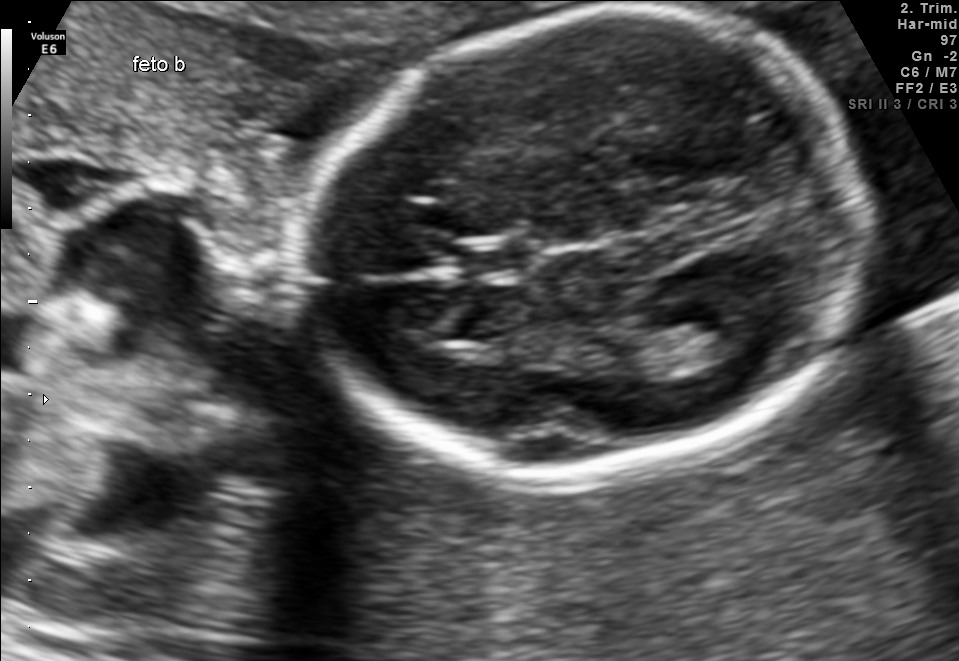
Fetal brain, trans-thalamic plane. Locate the fetal head.

Head: [302,16,861,475]